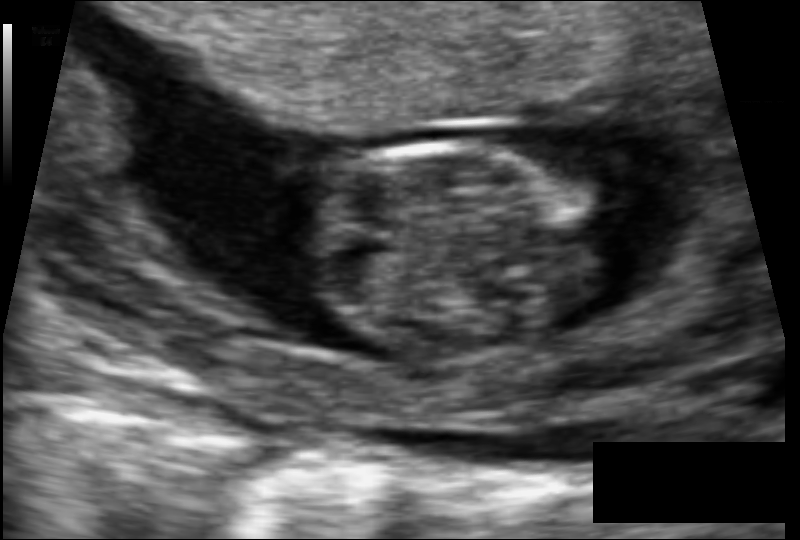
What is the fetal head circumference? Image width is 61.8 mm.

60.3 mm